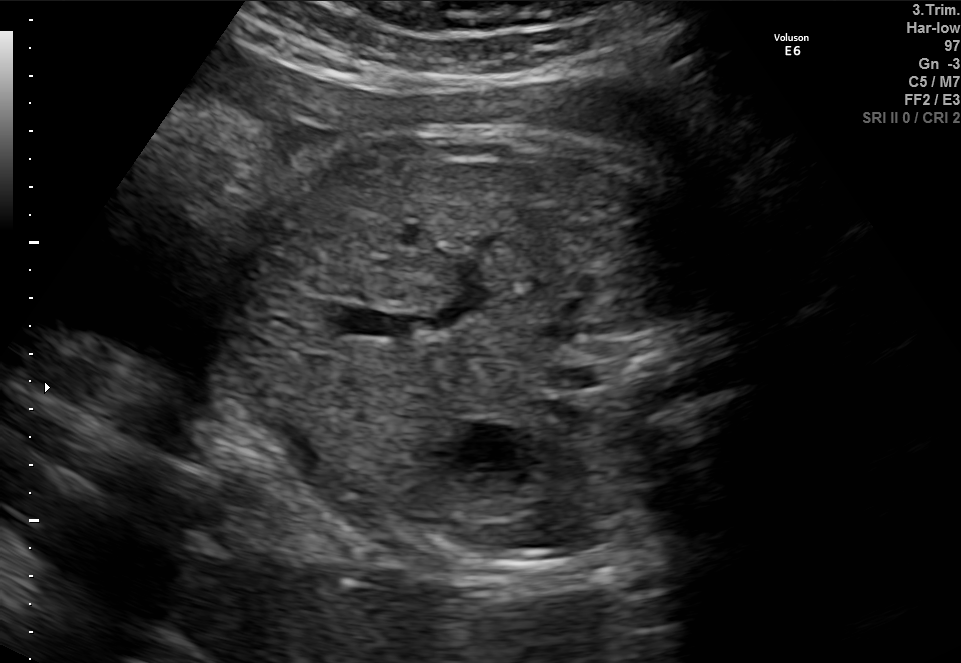
Which standard ultrasound plane is shown: fetal abdomen, fetal brain, fetal femur, fetal thorax, maternal cervix, or other? If it's fetal brain and one of the three standard brain planes (trans-thalamic, trans-cerebellum, trans-ventricular), name which.

Fetal abdomen